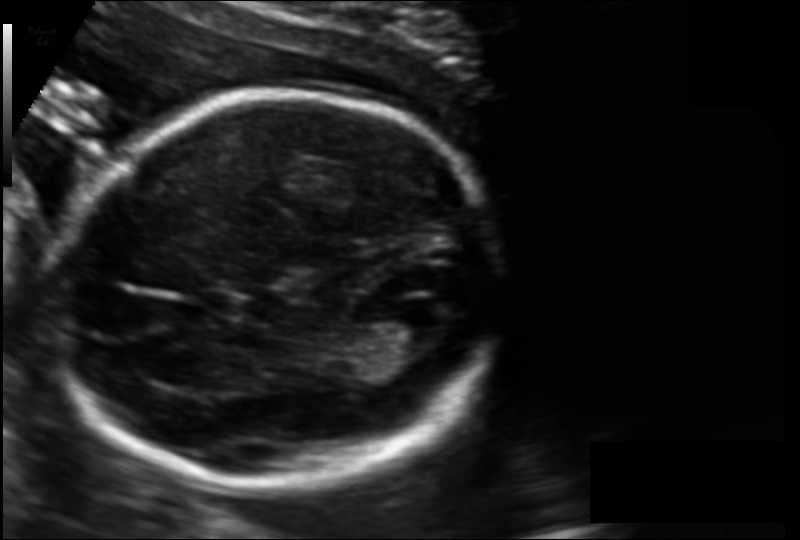
Fetal head ultrasound. Image width: 102.4 mm. Give [x1,y1,x2,y2] bounding boxes for each visible structure among: fetal head, CSP, LV.

Head: [60,91,498,488]
Lateral ventricle: [375,290,453,359]